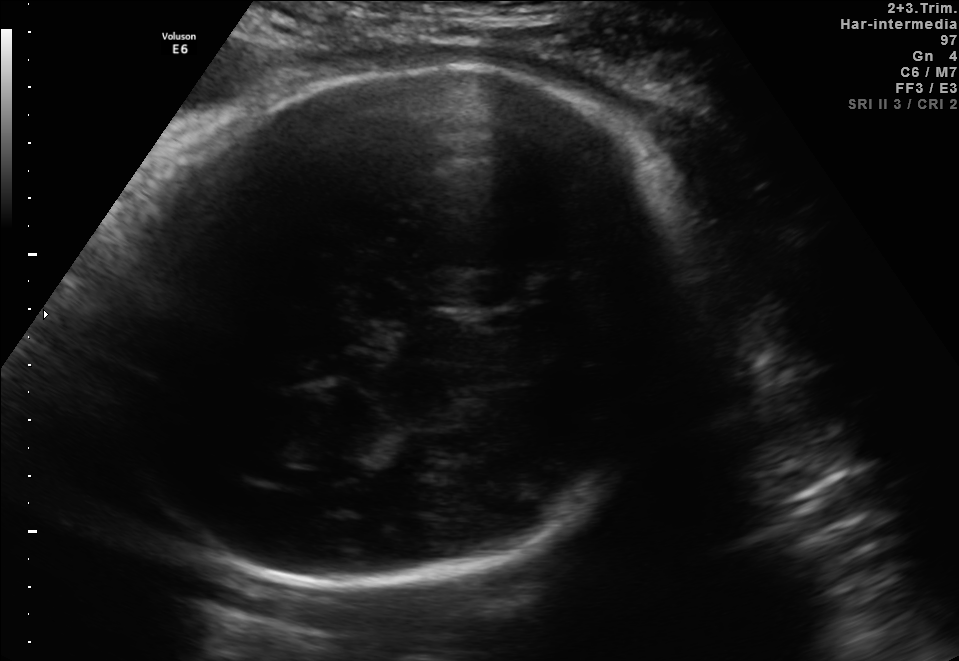
In this fetal brain, trans-thalamic plane, give bounding boxes for the head outline, cavum septum pellucidum (CSP), and lateral ventricle (LV), where visible.

Head: [74,70,705,583]